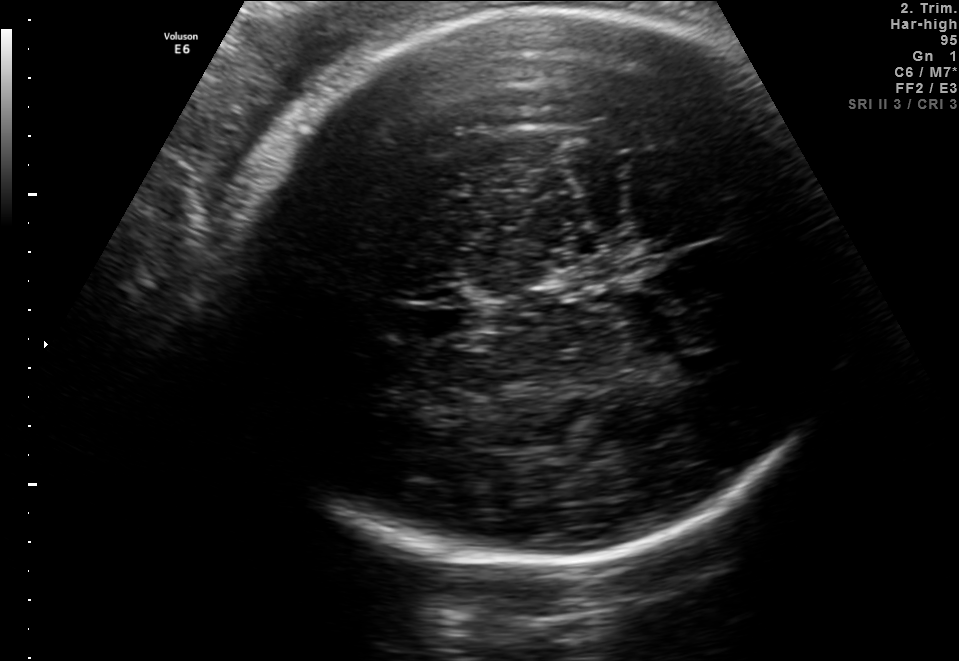
Fetal brain, trans-thalamic plane. Locate the fetal head and, if visible, the cavum septum pellucidum (CSP) and lateral ventricle (LV). Give bounding boxes as [x1,y1,x2,y2].

Head: [234,6,845,563]
CSP: [402,302,483,342]